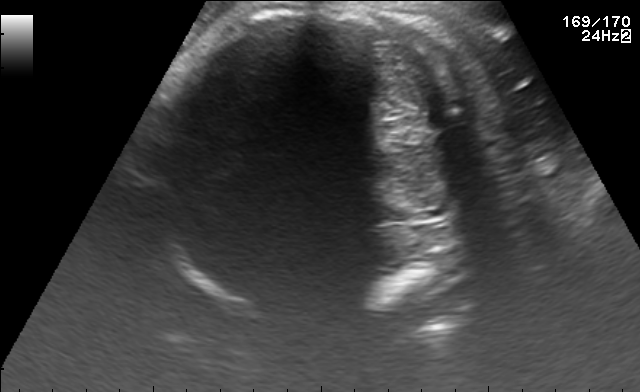
This is a 2D ultrasound frame. Does it show fetal abdomen, fetal brain, fetal femur, fetal thorax, maternal cervix, or other? If it's fetal brain and one of the three standard brain planes (trans-thalamic, trans-cerebellum, trans-ventricular), name which.

Other